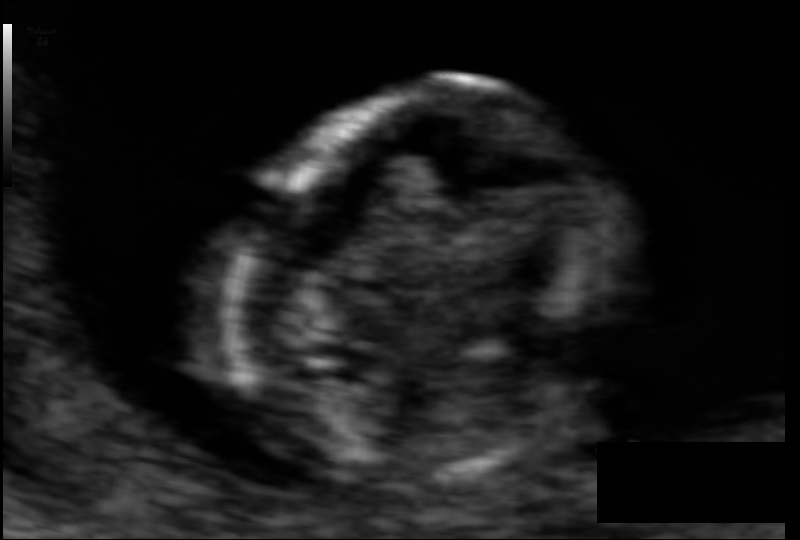
Fetal head ultrasound. Image width: 44.4 mm. Give [x1,y1,x2,y2] bounding boxes for each visible structure among: fetal head, CSP, LV.

Head: [233,80,606,488]